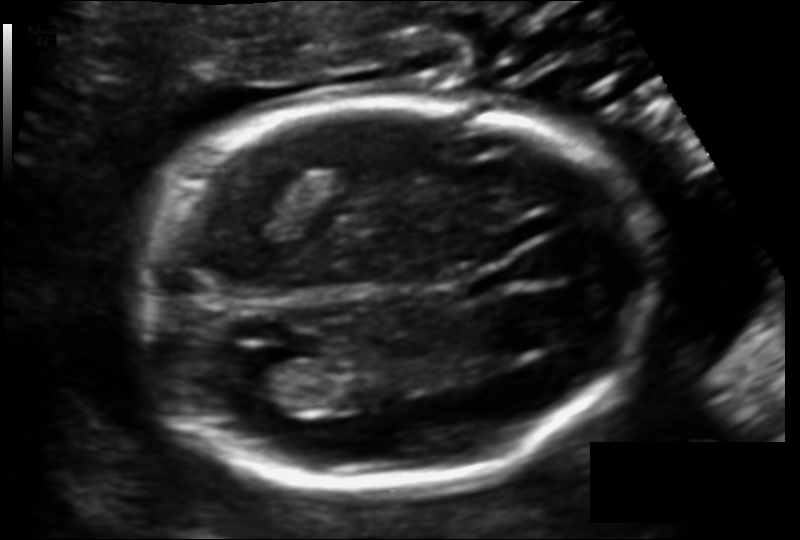
In this fetal head ultrasound, give the bounding box of the lateral ventricle. Image width: 97.3 mm.

[241,357,319,413]